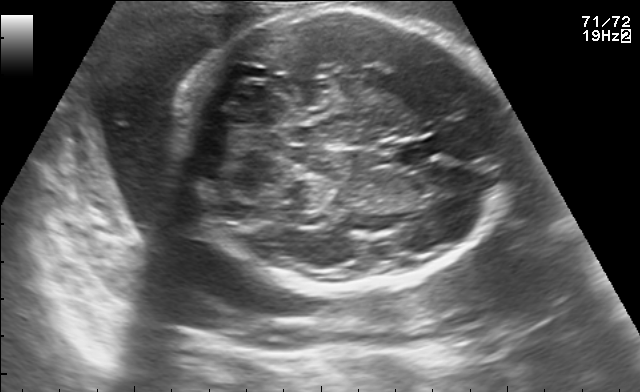
In this fetal brain, trans-cerebellum plane, give the bounding box of the cavum septum pellucidum.

[389,134,441,169]